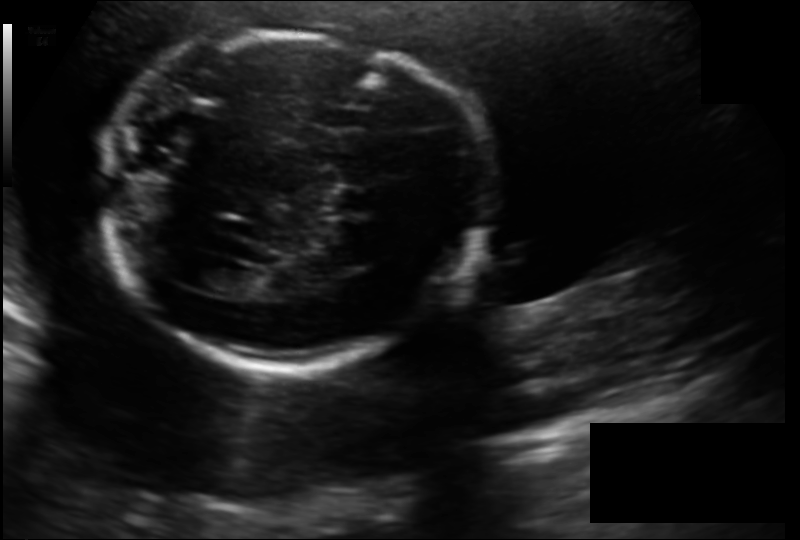
Fetal head ultrasound. Image width: 126.7 mm. Locate the fetal head and, if visible, the cavum septum pellucidum (CSP) and lateral ventricle (LV). Give bounding boxes as [x1,y1,x2,y2].

Head: [98,34,486,367]
CSP: [327,187,374,216]
Lateral ventricle: [191,260,244,297]